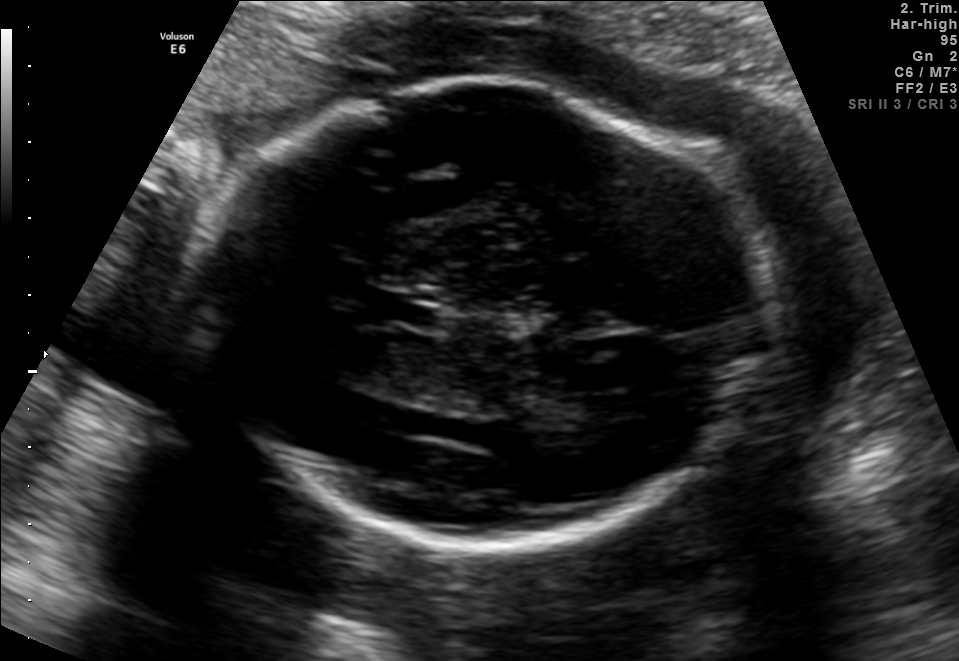
In this fetal brain, trans-thalamic plane, give the bounding box of the lateral ventricle.

[559,392,612,429]